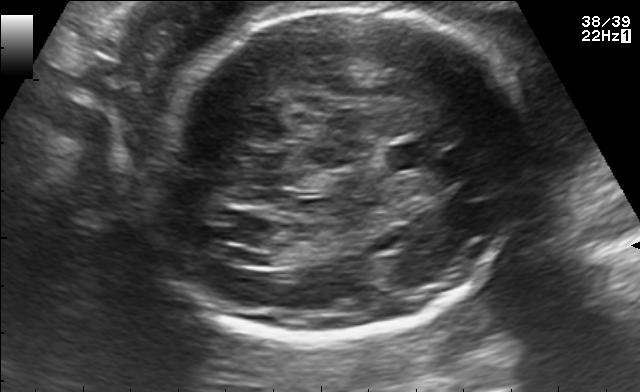
Fetal brain, trans-ventricular plane. Give [x1,y1,x2,y2] bounding boxes for each visible structure among: fetal head, CSP, LV.

Head: [140,4,532,343]